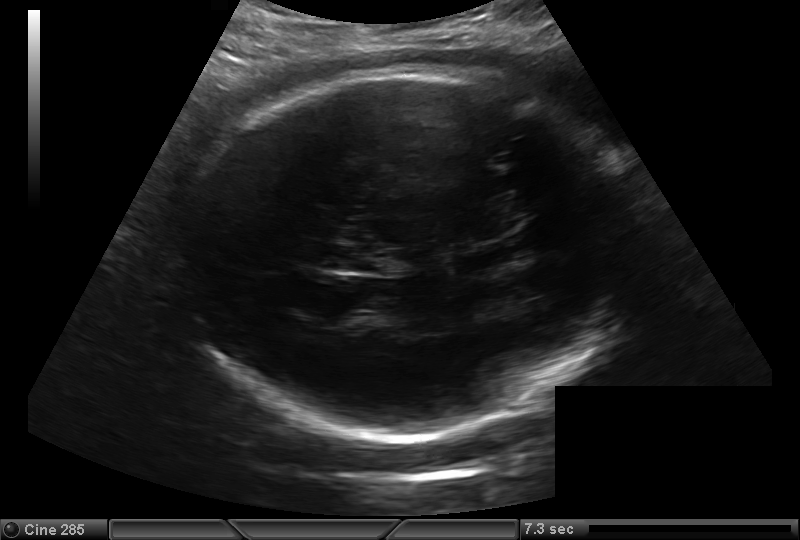
Fetal head ultrasound. Image width: 173.2 mm. Where is the fetal head?

Head bounding box: [189,66,631,441]